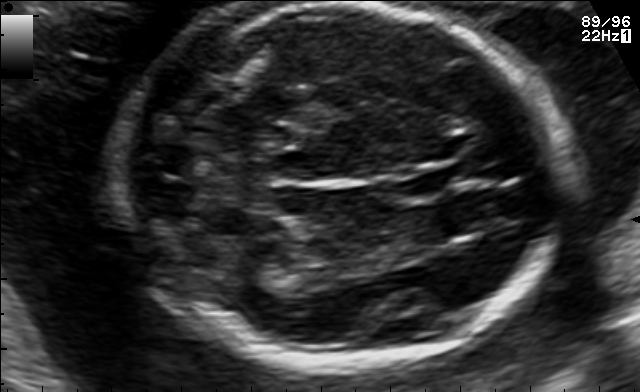
Fetal brain, trans-thalamic plane. Where is the fetal head?

Head bounding box: [115,2,558,365]